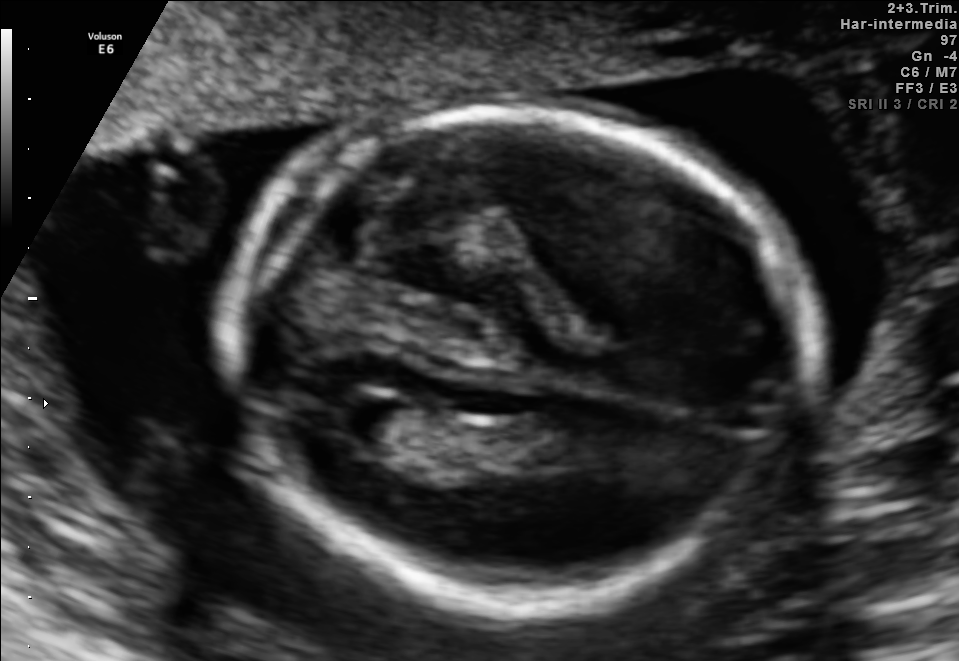
Fetal brain, trans-ventricular plane. Locate the lateral ventricle.

Lateral ventricle: [327,386,409,450]